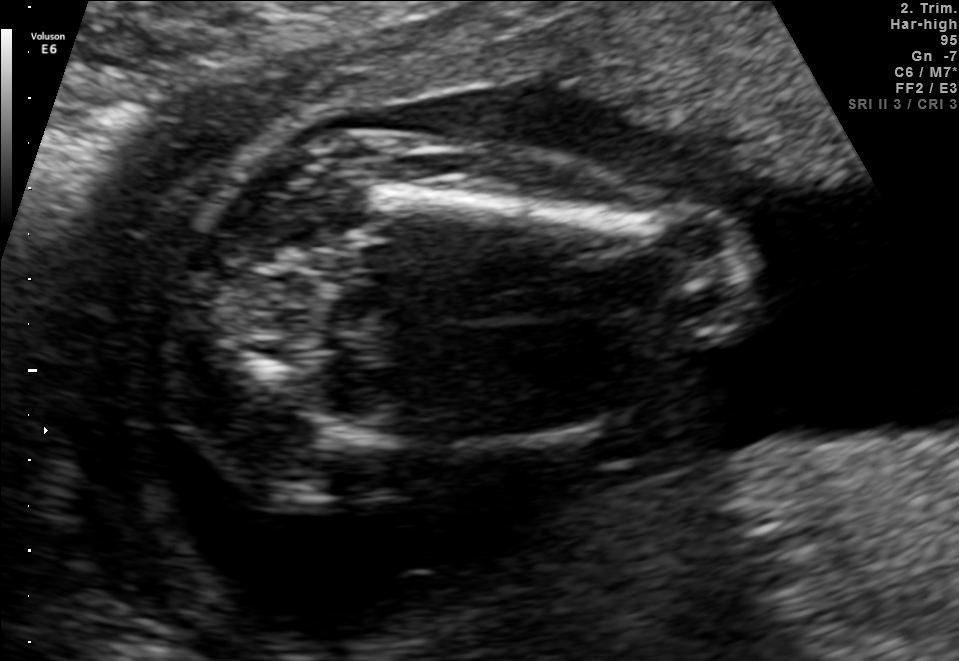
Classify this ultrasound image as one of these — fetal abdomen, fetal brain, fetal femur, fetal thorax, maternal cervix, or other. If it's fetal brain and one of the three standard brain planes (trans-thalamic, trans-cerebellum, trans-ventricular), name which.

Fetal femur